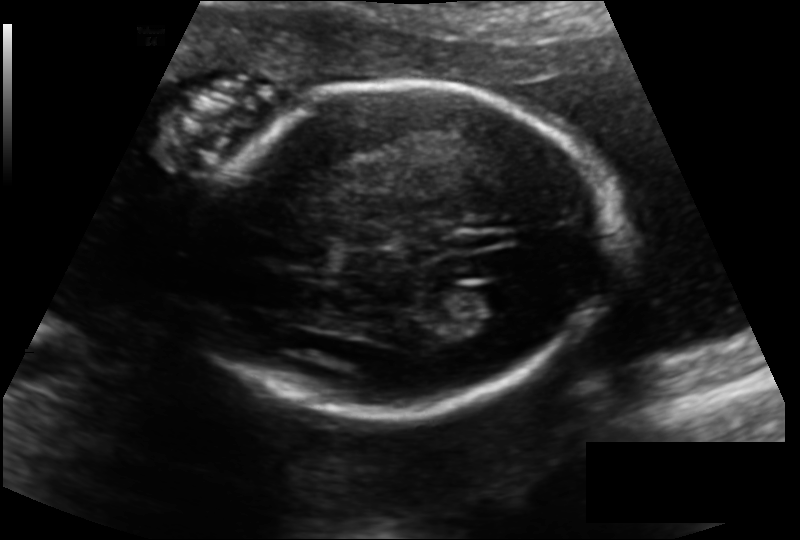
Estimate the fetal head circumference from this 2D ultrasound. Image width: 115.4 mm.

Head circumference: 173.8 mm.